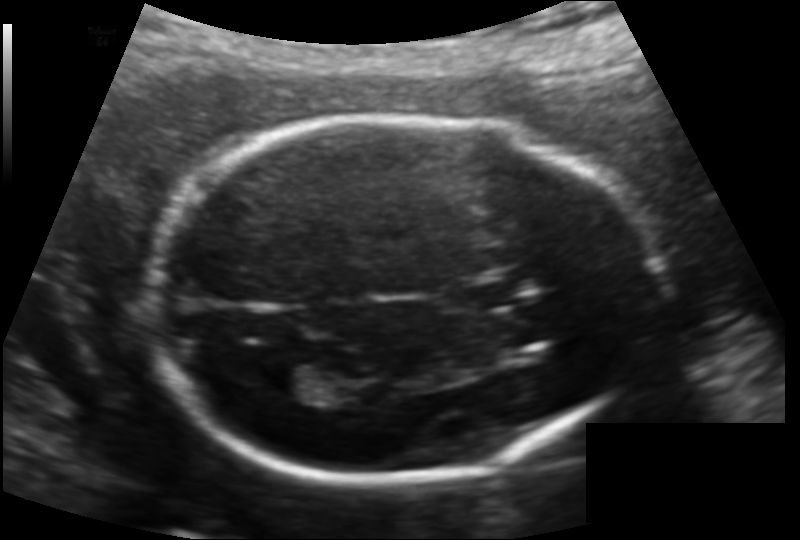
Fetal head ultrasound. Image width: 105.6 mm. Locate the fetal head and, if visible, the cavum septum pellucidum (CSP) and lateral ventricle (LV). Give bounding boxes as [x1,y1,x2,y2].

Head: [142,115,660,477]
CSP: [459,264,537,316]
Lateral ventricle: [263,360,326,402]